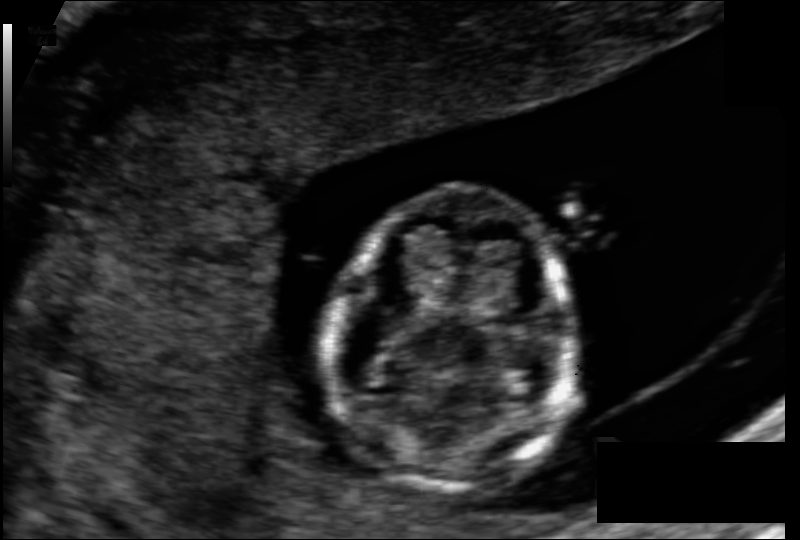
In this fetal head ultrasound, give the bounding box of the fetal head. Image width: 77.7 mm.

[329,190,570,493]